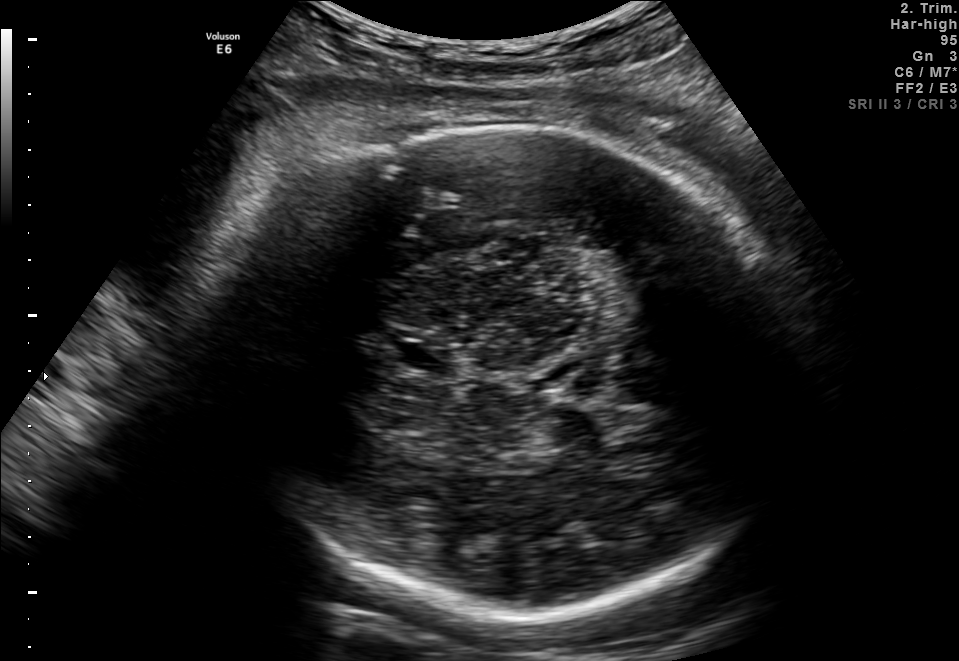
Classify this ultrasound image as one of these — fetal abdomen, fetal brain, fetal femur, fetal thorax, maternal cervix, or other. If it's fetal brain and one of the three standard brain planes (trans-thalamic, trans-cerebellum, trans-ventricular), name which.

Fetal brain (trans-thalamic plane)